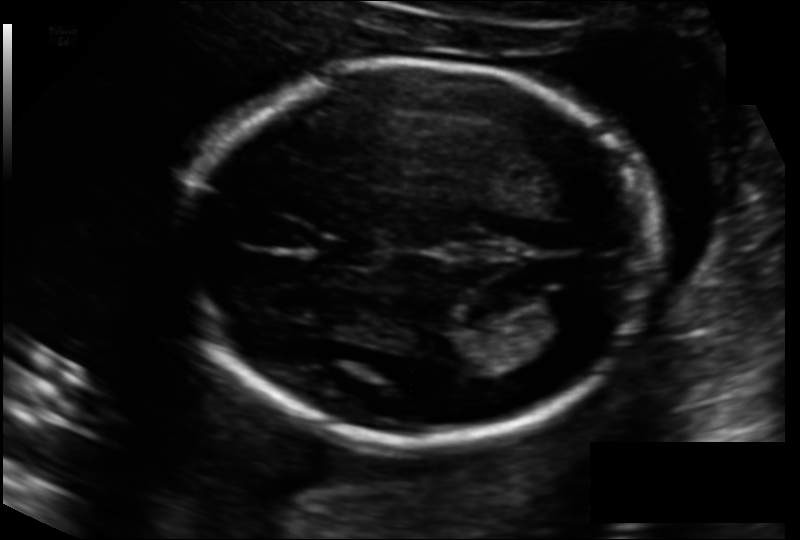
Fetal head ultrasound. Image width: 106.6 mm. Where is the fetal head?

Head bounding box: [180,61,657,444]